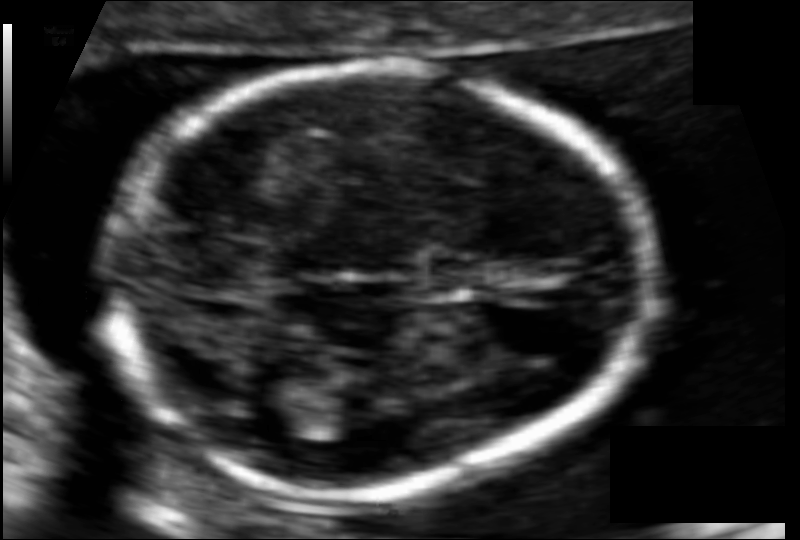
Fetal head ultrasound. Image width: 67.6 mm. Give [x1,y1,x2,y2] bounding boxes for each visible structure among: fetal head, CSP, LV.

Head: [105,67,645,501]